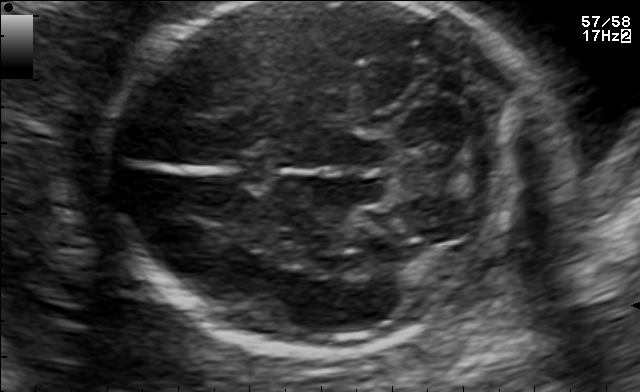
Fetal brain, trans-cerebellum plane. Locate the fetal head and, if visible, the cavum septum pellucidum (CSP) and lateral ventricle (LV). Give bounding boxes as [x1,y1,x2,y2].

Head: [102,2,511,358]
CSP: [227,153,279,185]